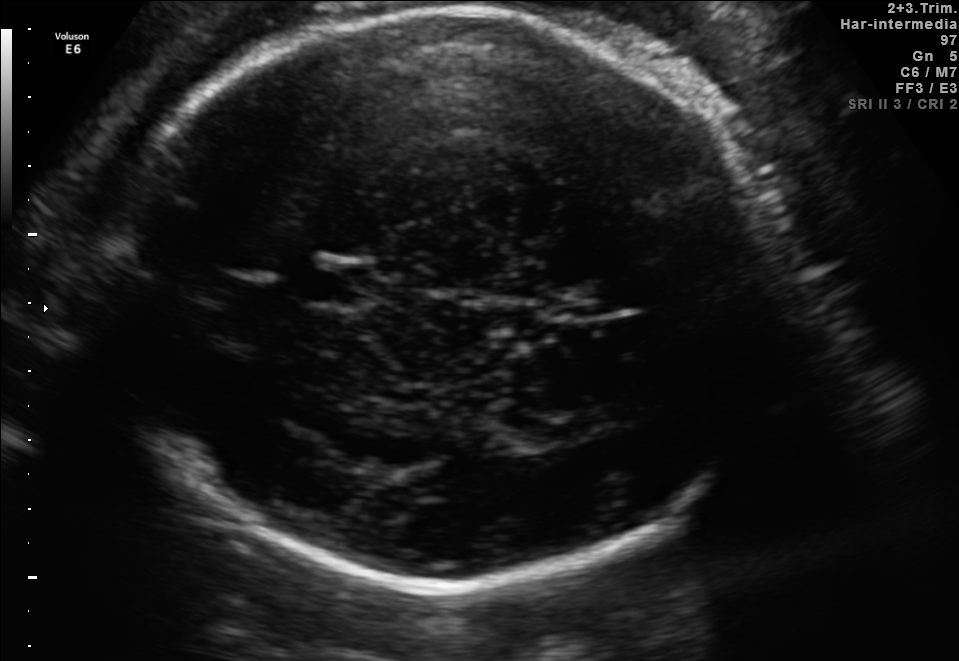
Fetal brain, trans-thalamic plane. Locate the fetal head and, if visible, the cavum septum pellucidum (CSP) and lateral ventricle (LV). Give bounding boxes as [x1,y1,x2,y2].

Head: [105,11,792,582]
CSP: [299,264,360,304]